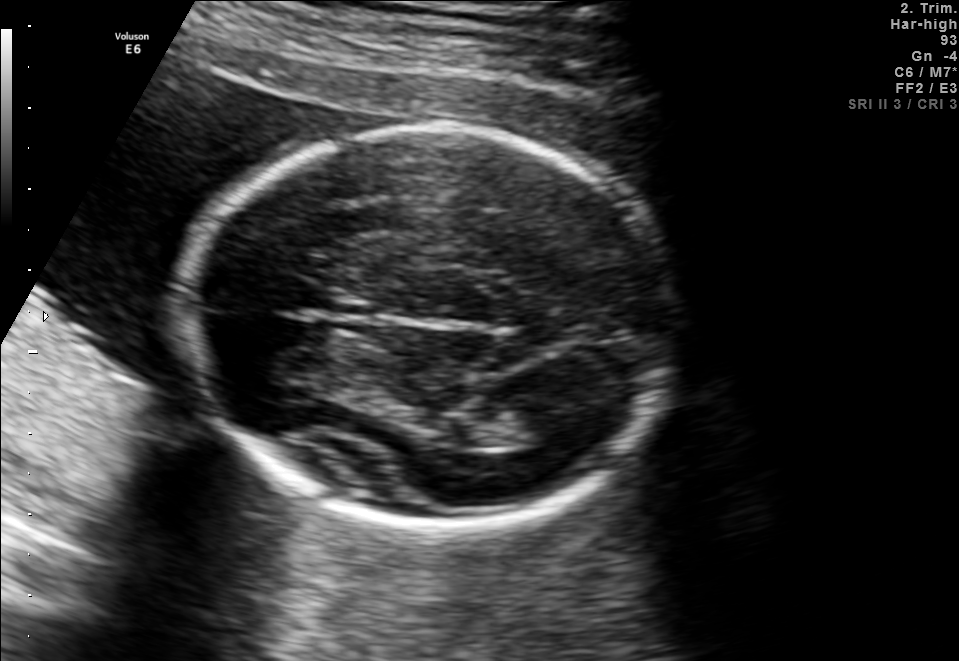
Fetal brain, trans-thalamic plane. Give [x1,y1,x2,y2] bounding boxes for each visible structure among: fetal head, CSP, LV.

Head: [183,127,676,522]
Lateral ventricle: [490,405,578,450]